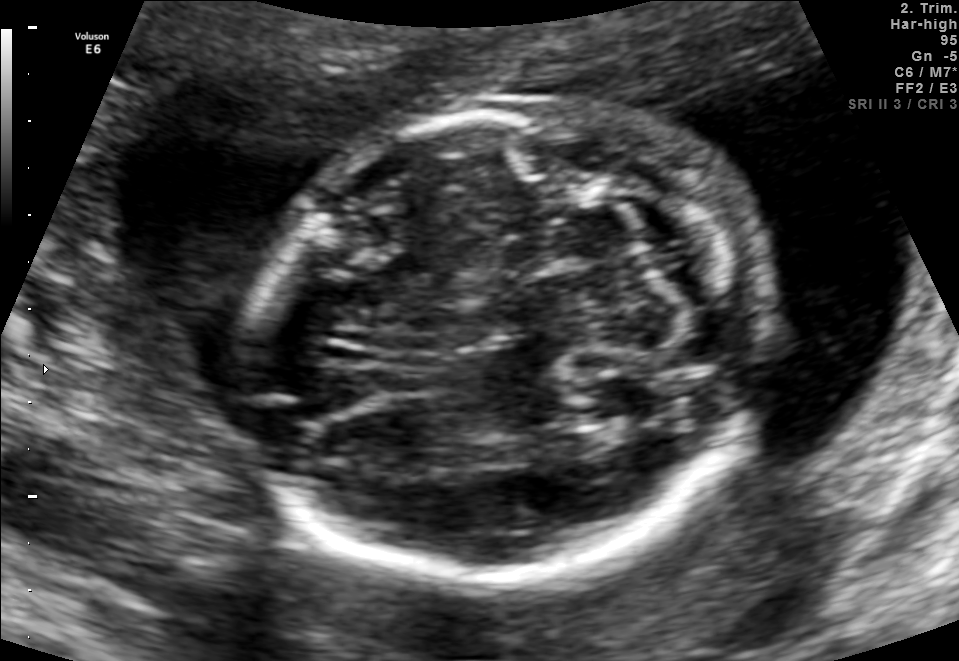
Which standard ultrasound plane is shown: fetal abdomen, fetal brain, fetal femur, fetal thorax, maternal cervix, or other? If it's fetal brain and one of the three standard brain planes (trans-thalamic, trans-cerebellum, trans-ventricular), name which.

Fetal brain (trans-cerebellum plane)